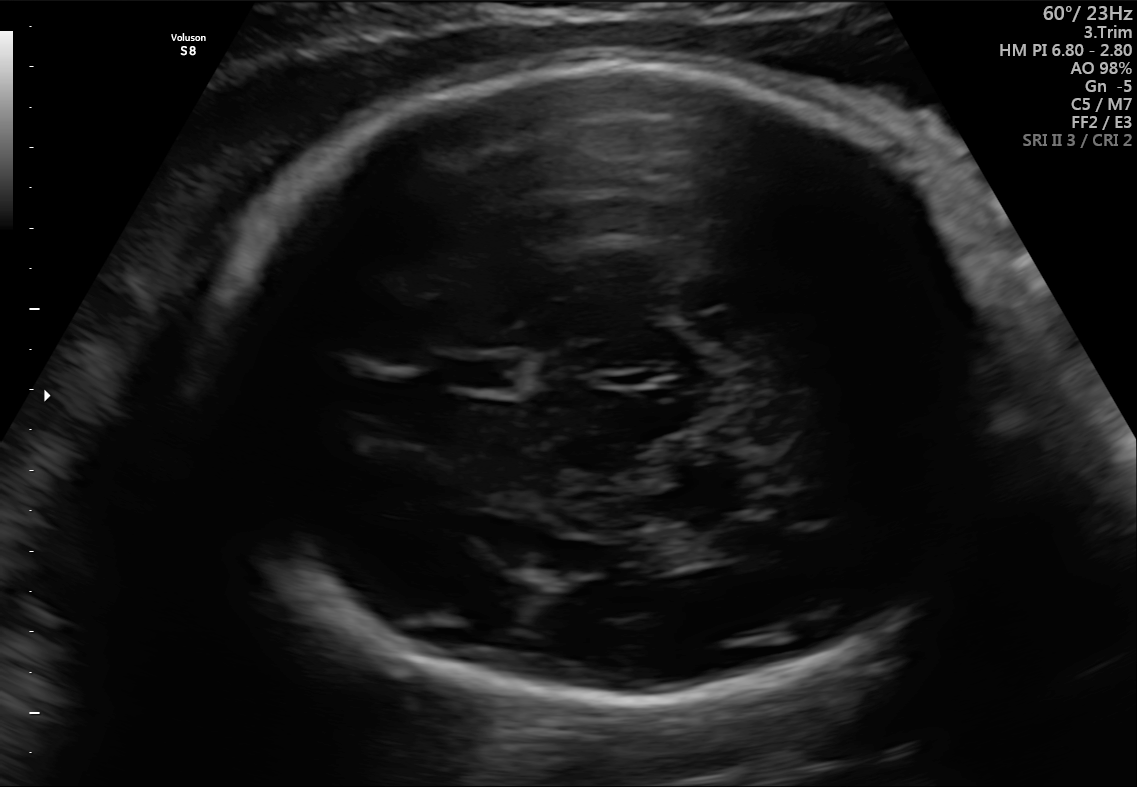
Fetal brain, trans-thalamic plane. Where is the fetal head?

Head bounding box: [199,64,1026,706]